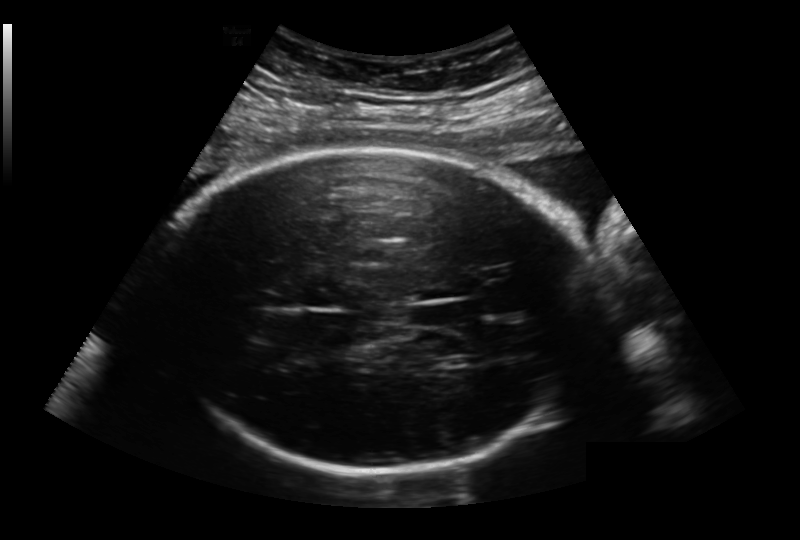
In this fetal head ultrasound, give bounding boxes for the head outline, cavum septum pellucidum (CSP), and lateral ventricle (LV), where visible. Image width: 188.7 mm.

Head: [147,150,598,473]